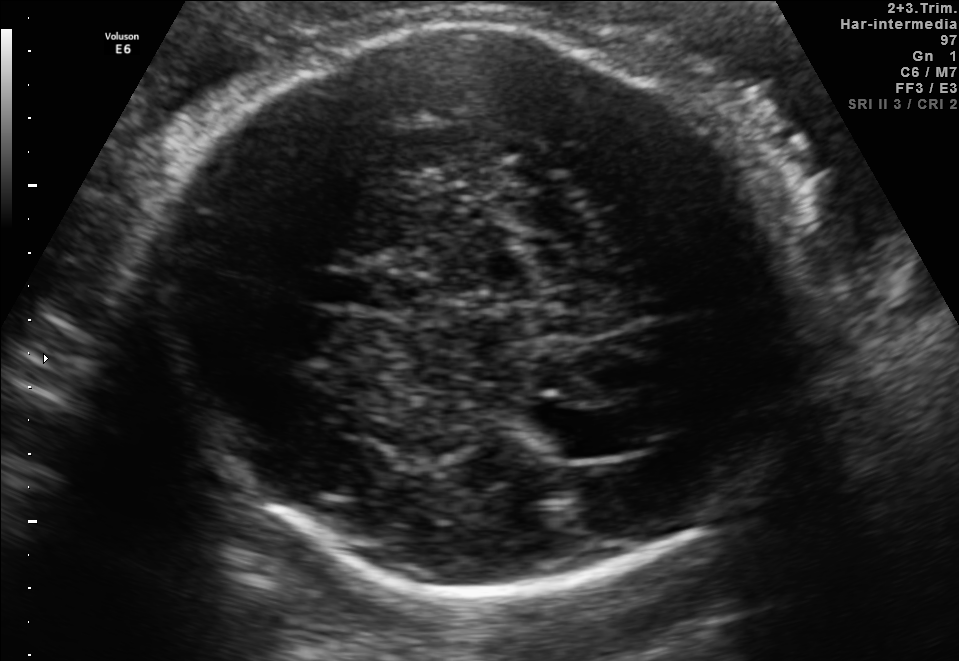
In this fetal brain, trans-thalamic plane, give the bounding box of the fetal head.

[148,20,831,591]